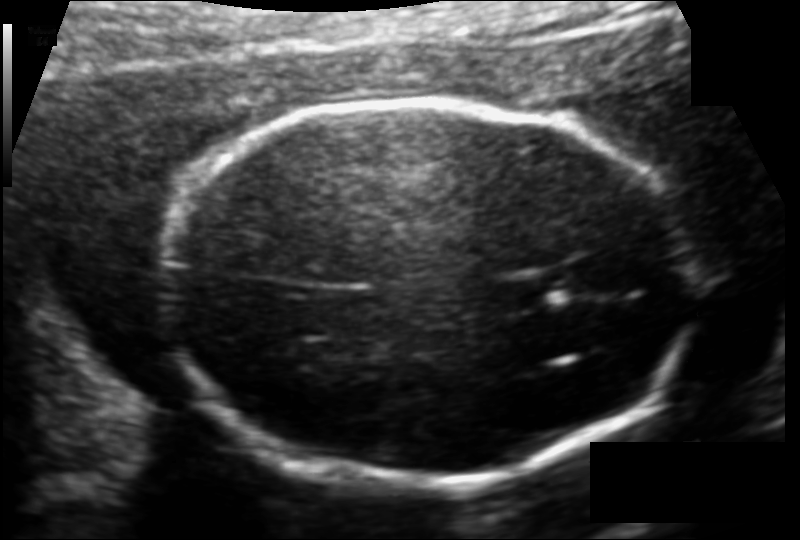
Estimate the fetal head circumference from this 2D ultrasound.

Head circumference: 176.5 mm (image width 95.0 mm).